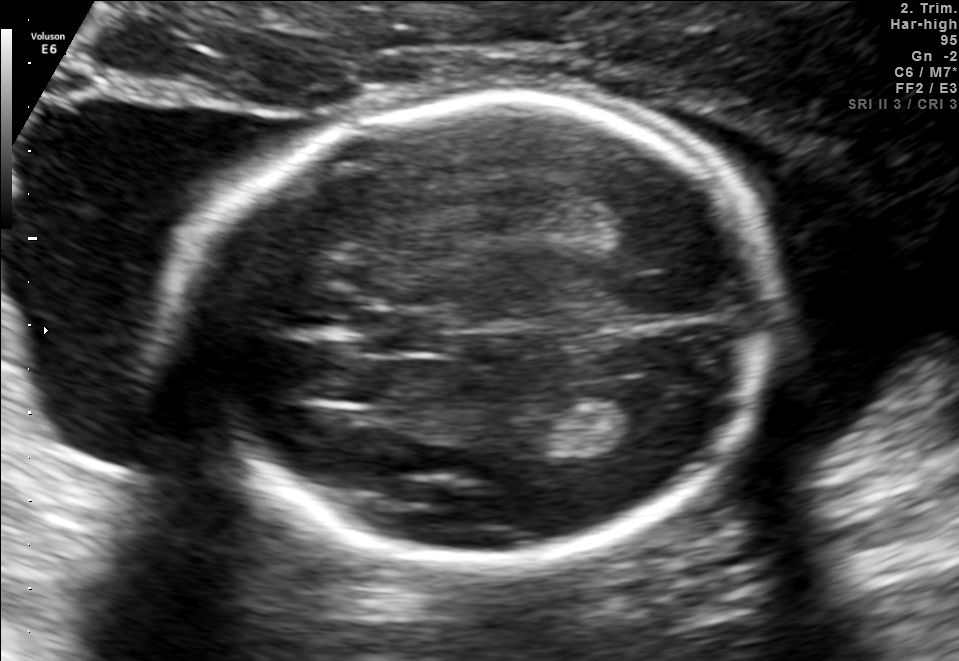
Fetal brain, trans-thalamic plane. Where is the lateral ventricle?

Lateral ventricle bounding box: [574,372,673,456]